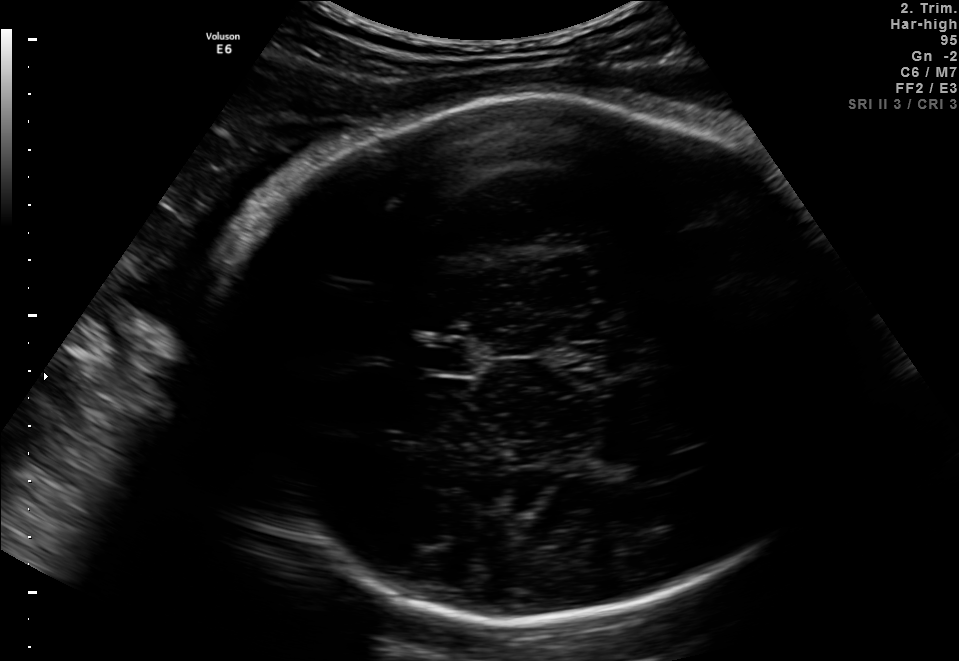
In this fetal brain, trans-thalamic plane, give bounding boxes for the head outline, cavum septum pellucidum (CSP), and lateral ventricle (LV), where visible.

Head: [204,92,851,615]
CSP: [416,339,476,376]
Lateral ventricle: [611,452,686,493]